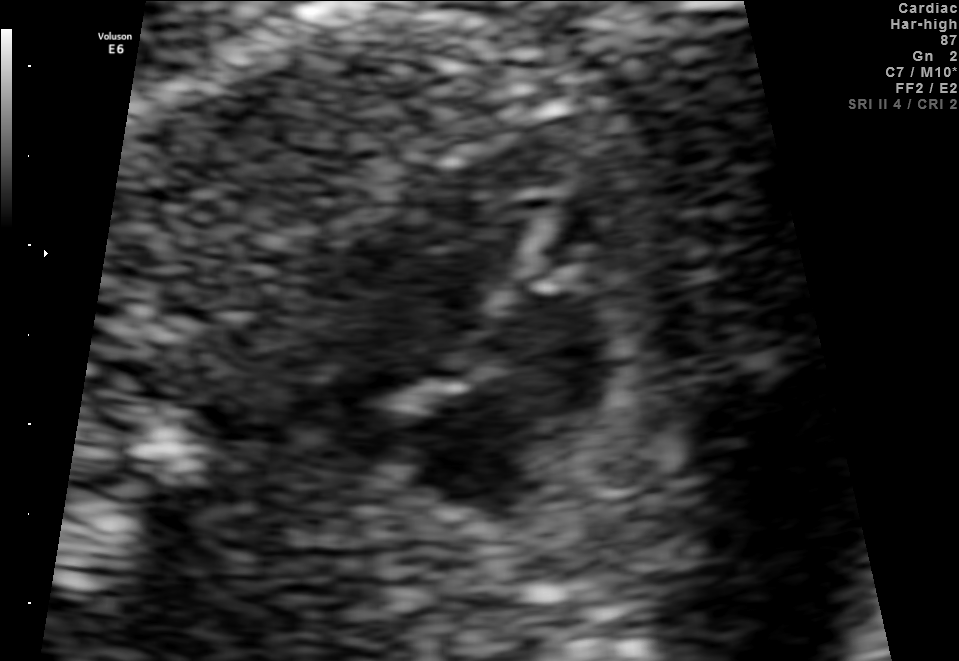
Classify this ultrasound image as one of these — fetal abdomen, fetal brain, fetal femur, fetal thorax, maternal cervix, or other. If it's fetal brain and one of the three standard brain planes (trans-thalamic, trans-cerebellum, trans-ventricular), name which.

Fetal thorax